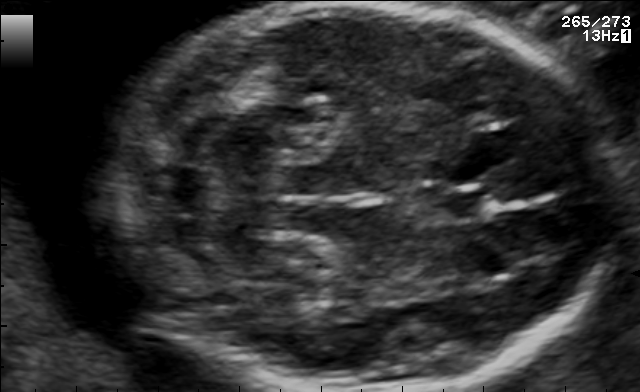
Fetal brain, trans-cerebellum plane. Locate the cavum septum pellucidum.

CSP: [429,183,491,224]